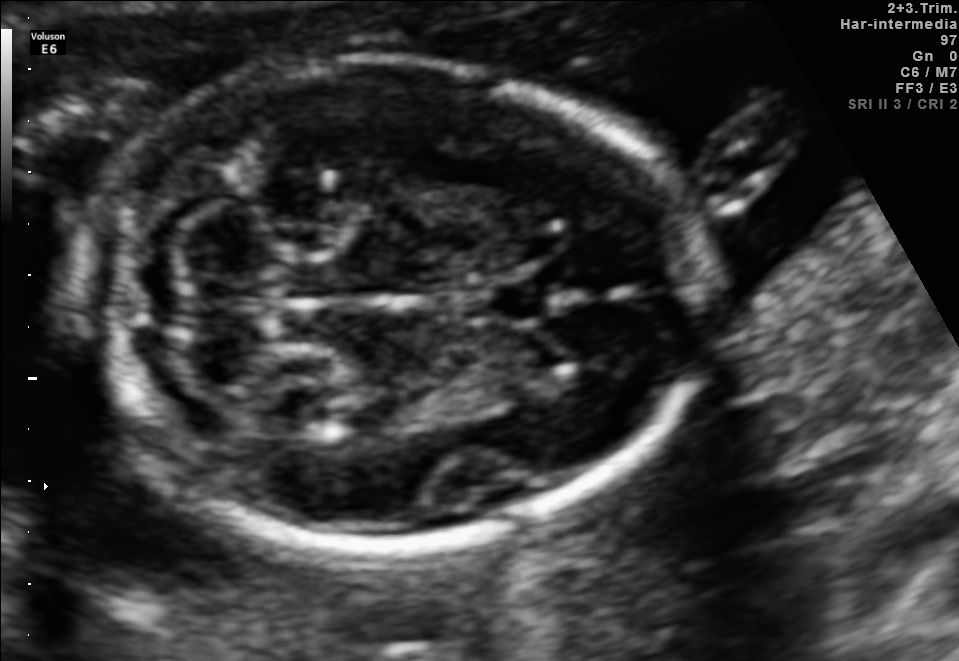
In this fetal brain, trans-cerebellum plane, give the bounding box of the cavum septum pellucidum.

[477,276,554,325]